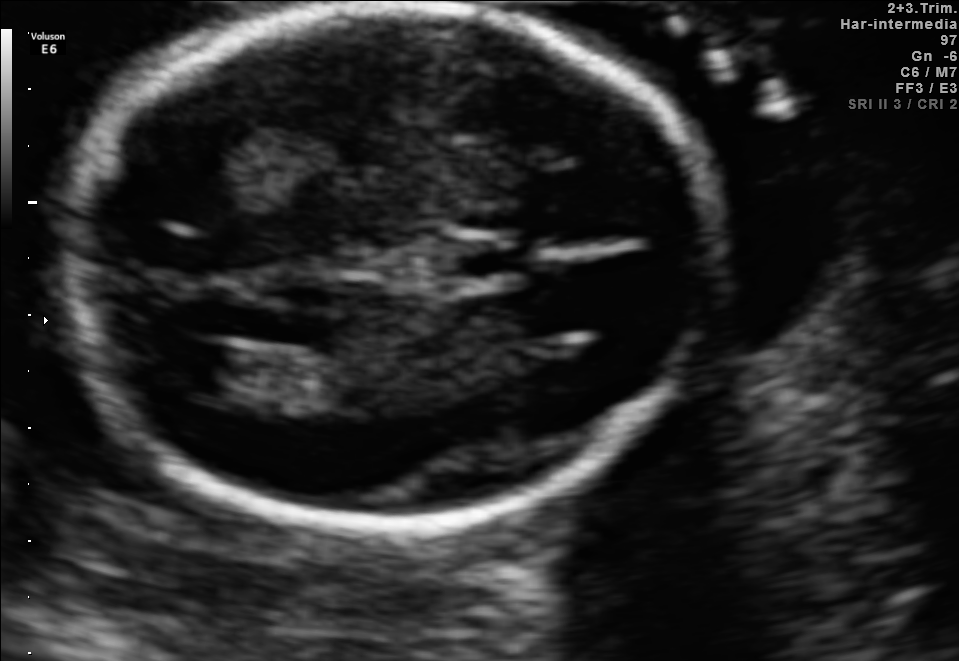
Fetal brain, trans-ventricular plane. Locate the cavum septum pellucidum.

CSP: [448,243,521,275]